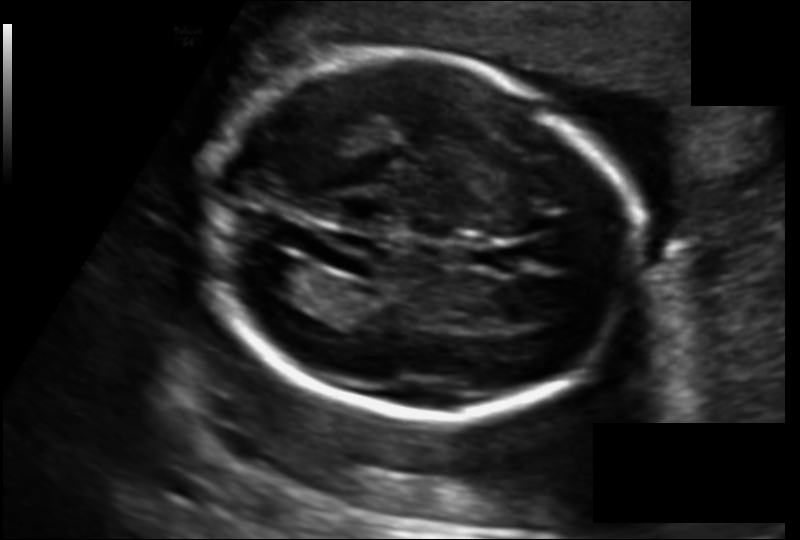
Fetal head ultrasound. Image width: 107.9 mm. Where is the lateral ventricle?

Lateral ventricle bounding box: [247,244,319,305]